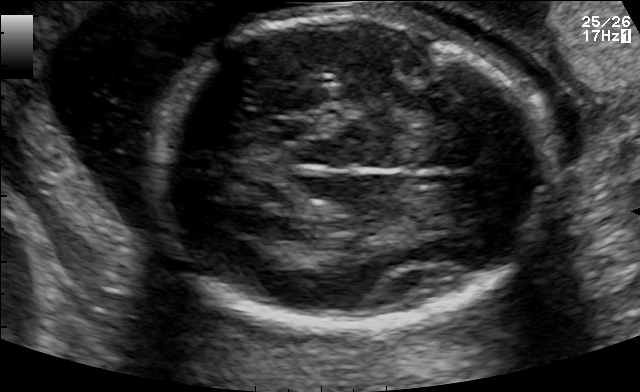
Fetal brain, trans-thalamic plane. Locate the fetal head and, if visible, the cavum septum pellucidum (CSP) and lateral ventricle (LV). Give bounding boxes as [x1,y1,x2,y2].

Head: [153,18,553,326]